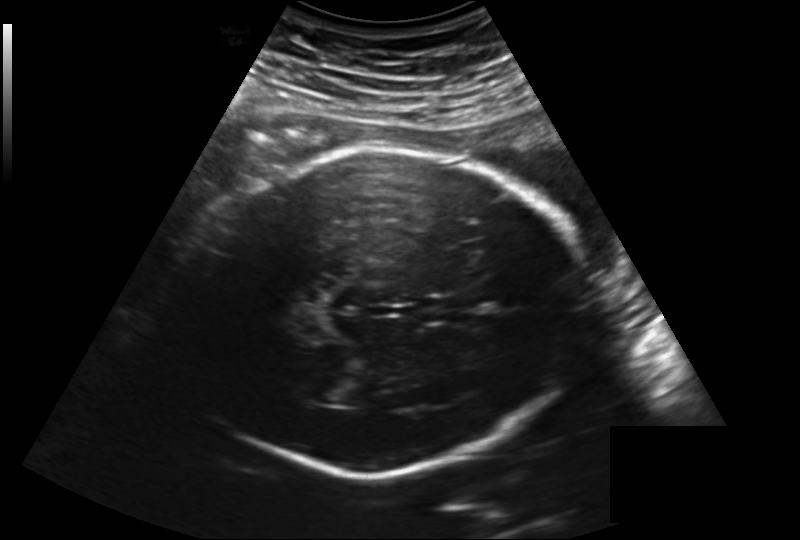
Fetal head ultrasound. Image width: 175.2 mm. Locate the fetal head.

Head: [174,147,587,476]